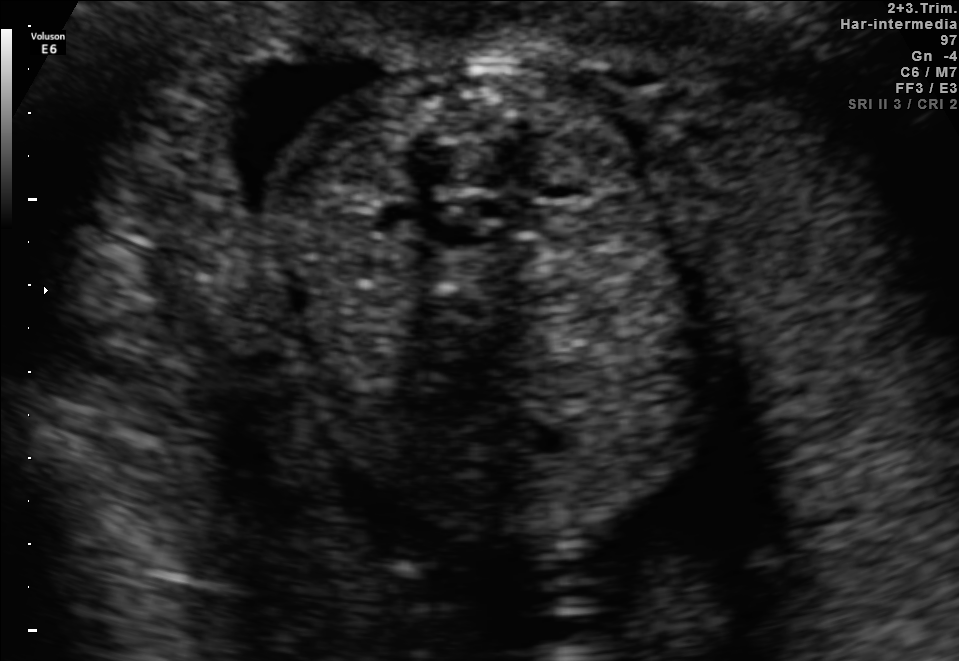
Identify the standard plane in this ultrasound image: fetal abdomen, fetal brain, fetal femur, fetal thorax, maternal cervix, or other. If it's fetal brain and one of the three standard brain planes (trans-thalamic, trans-cerebellum, trans-ventricular), name which.

Other